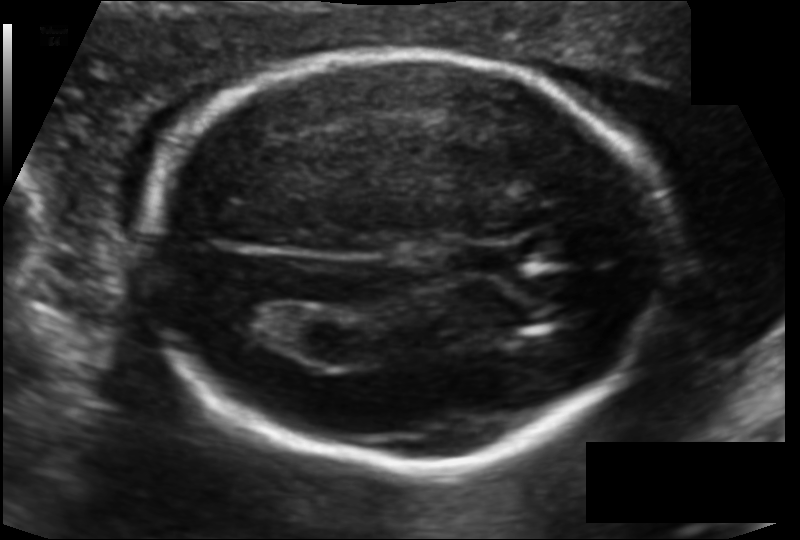
In this fetal head ultrasound, give bounding boxes for the head outline, cavum septum pellucidum (CSP), and lateral ventricle (LV), where visible. Image width: 91.7 mm.

Head: [143,54,668,466]
CSP: [458,239,519,279]